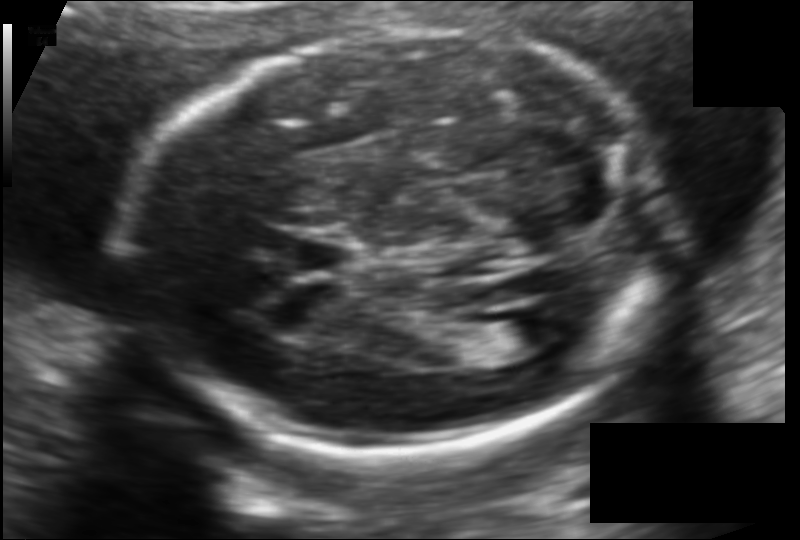
Fetal head ultrasound. Image width: 94.7 mm. Where is the lateral ventricle?

Lateral ventricle bounding box: [482,305,568,363]